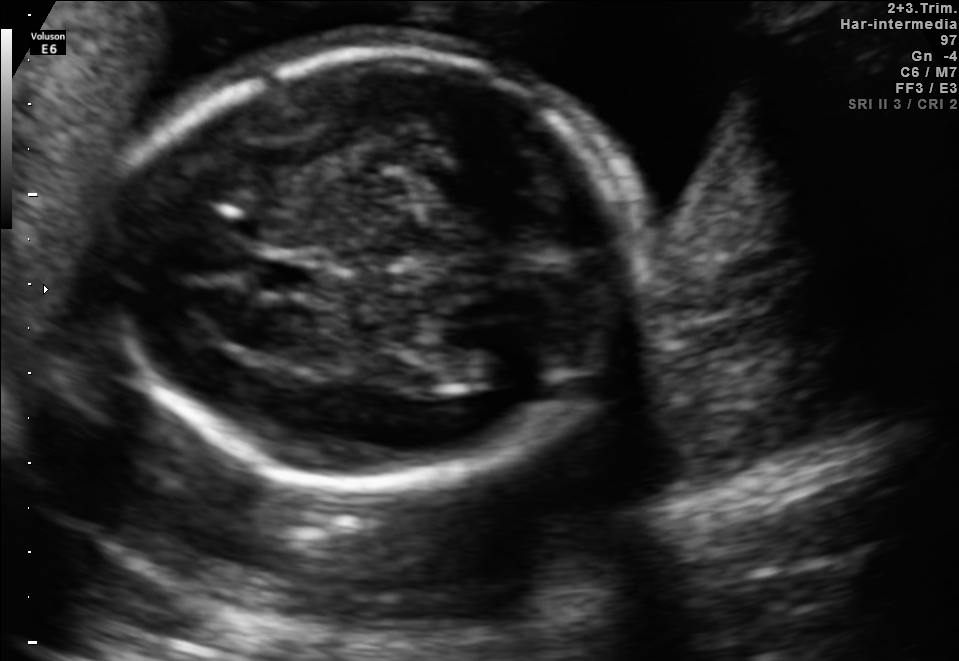
Fetal brain, trans-thalamic plane. Where is the fetal head?

Head bounding box: [111,48,648,473]